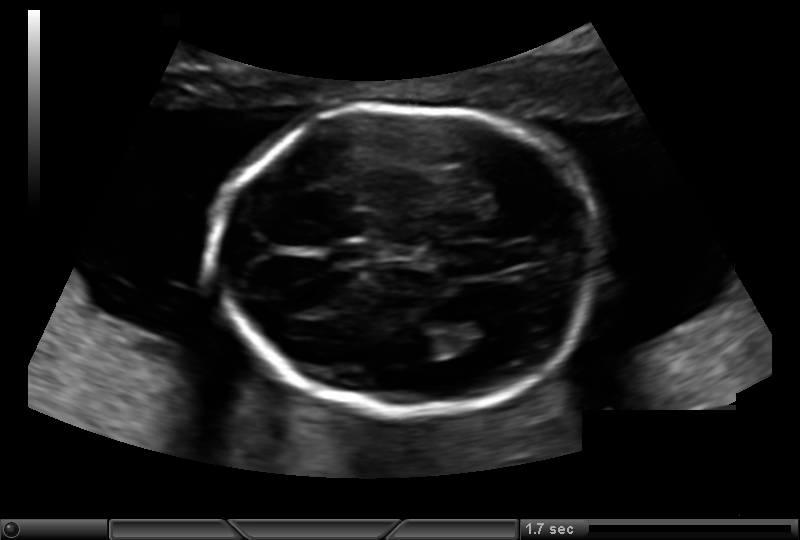
What is the fetal head circumference? Image width is 107.7 mm.

154.6 mm